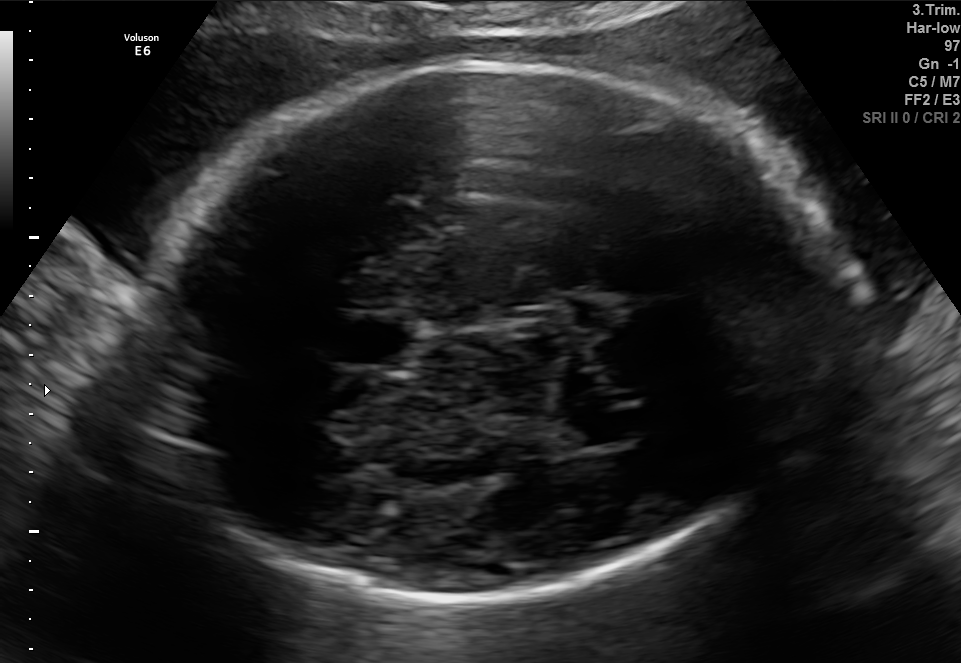
In this fetal brain, trans-thalamic plane, give the bounding box of the cavum septum pellucidum.

[337,317,408,366]